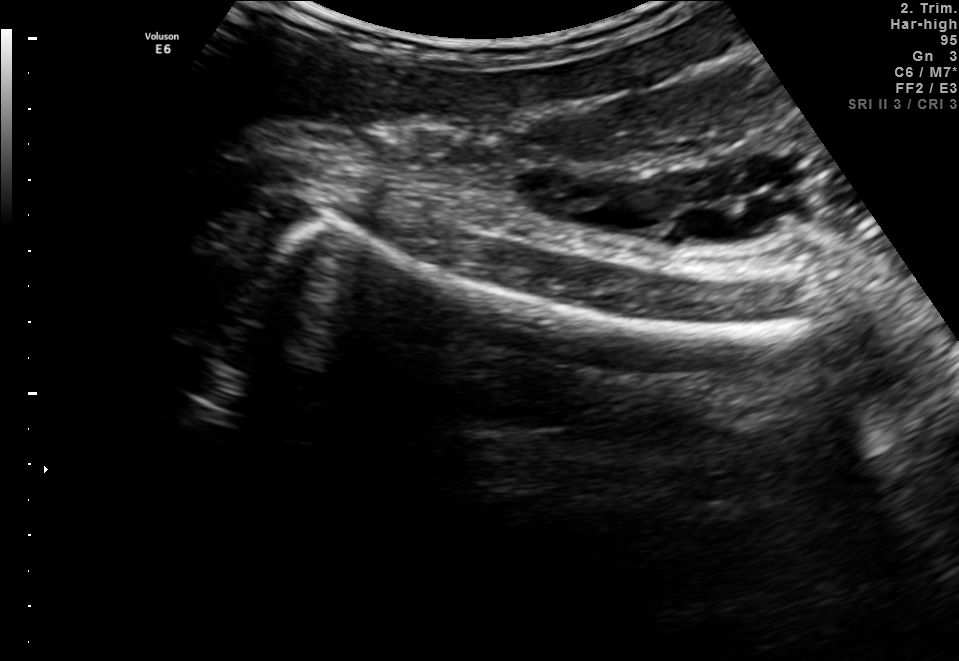
Classify this ultrasound image as one of these — fetal abdomen, fetal brain, fetal femur, fetal thorax, maternal cervix, or other. If it's fetal brain and one of the three standard brain planes (trans-thalamic, trans-cerebellum, trans-ventricular), name which.

Fetal femur